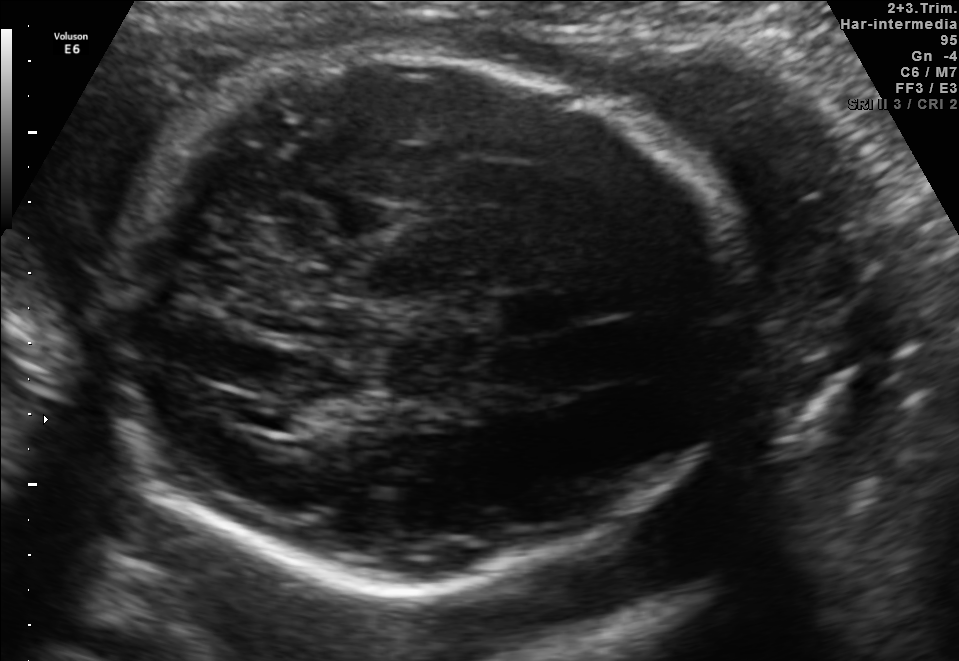
In this fetal brain, trans-thalamic plane, give the bounding box of the cavum septum pellucidum.

[501,294,570,334]